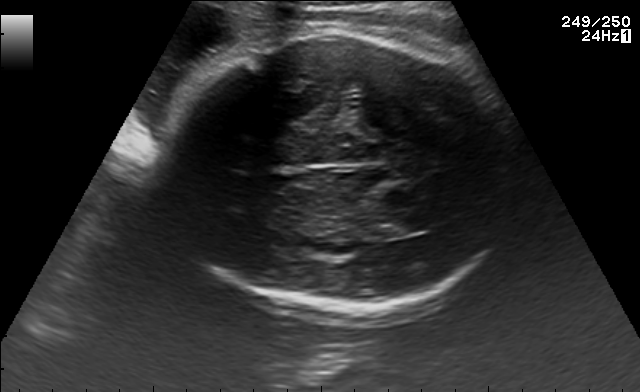
Fetal brain, trans-thalamic plane. Locate the fetal head.

Head: [162,34,521,308]